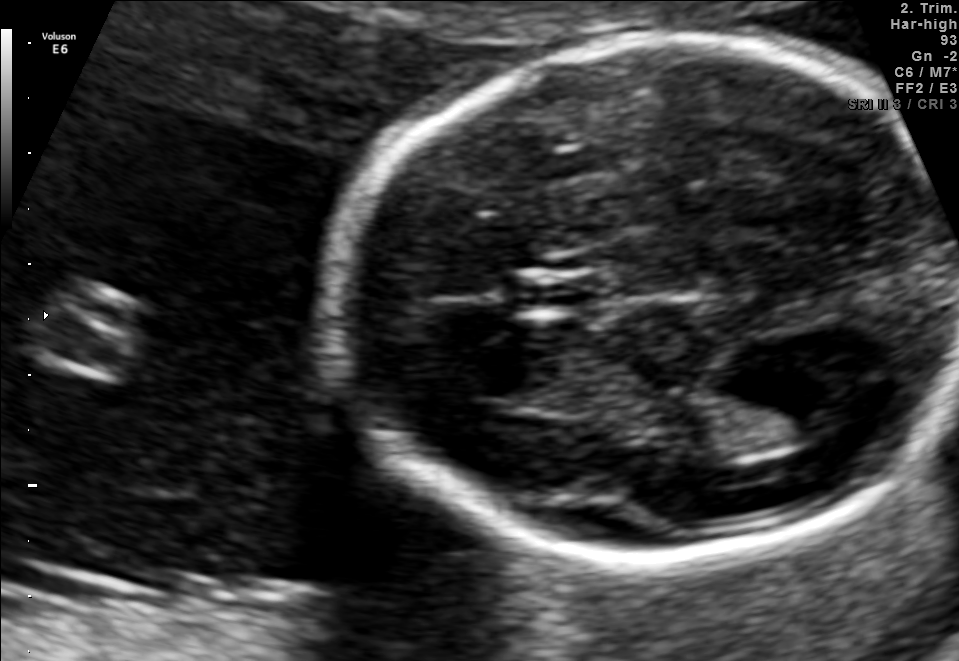
Identify the standard plane in this ultrasound image: fetal abdomen, fetal brain, fetal femur, fetal thorax, maternal cervix, or other. If it's fetal brain and one of the three standard brain planes (trans-thalamic, trans-cerebellum, trans-ventricular), name which.

Fetal brain (trans-thalamic plane)